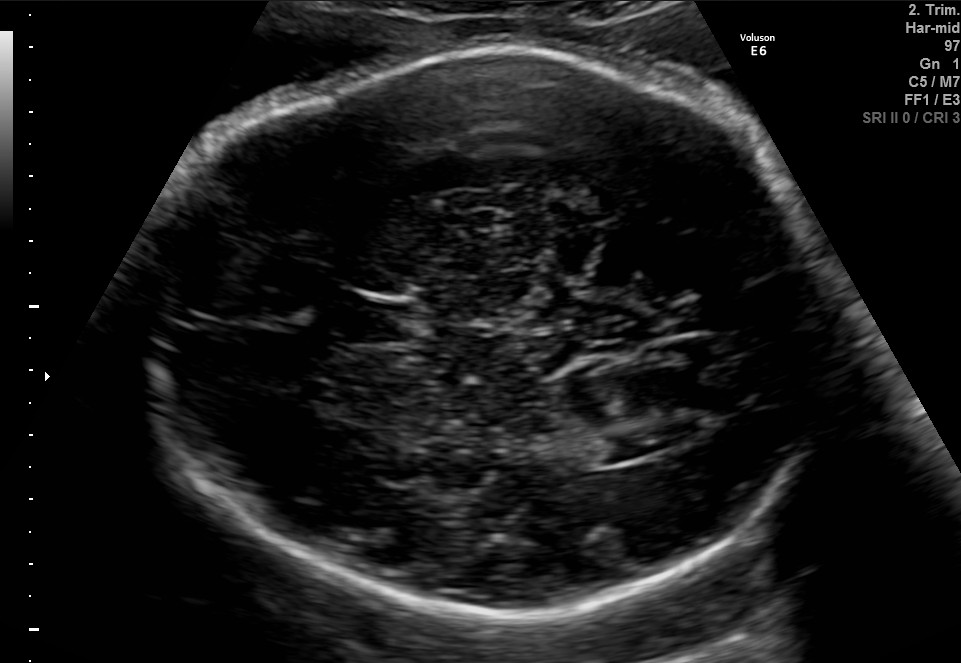
In this fetal brain, trans-ventricular plane, give bounding boxes for the head outline, cavum septum pellucidum (CSP), and lateral ventricle (LV), where visible.

Head: [138,55,845,620]
CSP: [342,301,410,343]
Lateral ventricle: [600,427,664,463]